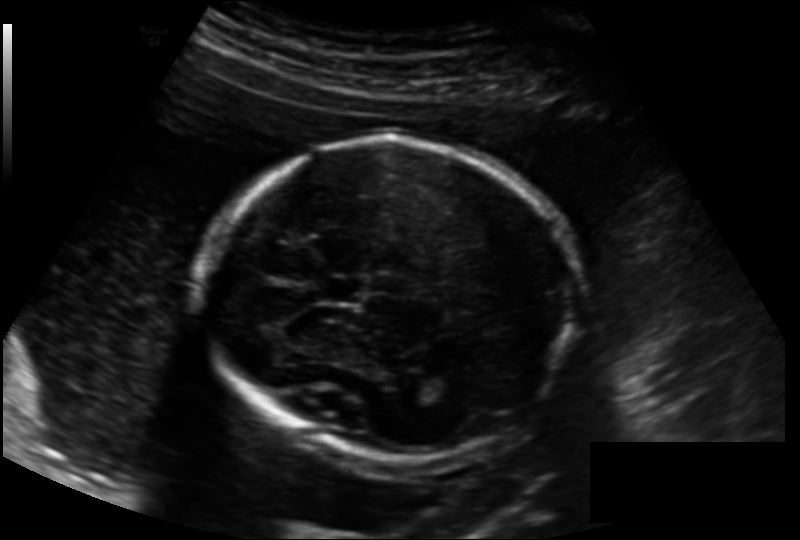
Fetal head ultrasound. Image width: 126.5 mm. Locate the fetal head.

Head: [198,141,574,459]